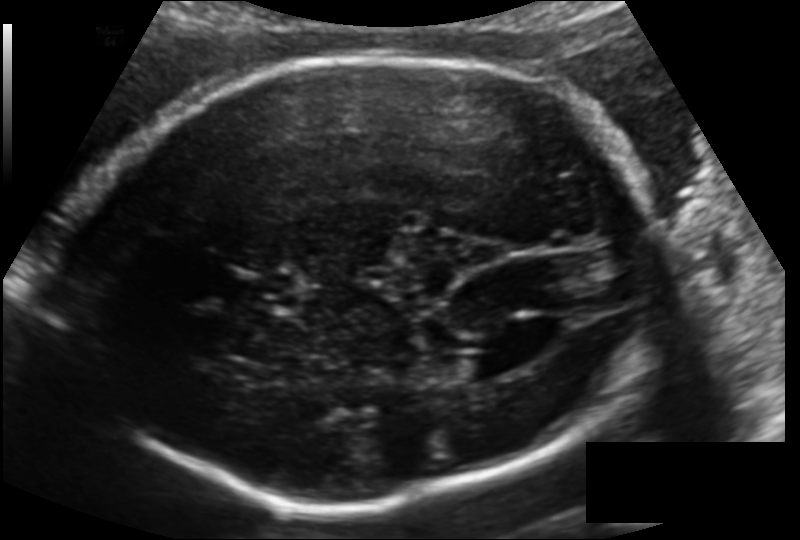
Fetal head ultrasound. Image width: 118.6 mm. Locate the fetal head and, if visible, the cavum septum pellucidum (CSP) and lateral ventricle (LV). Give bounding boxes as [x1,y1,x2,y2].

Head: [61,57,662,507]
CSP: [229,267,303,314]
Lateral ventricle: [446,346,508,391]